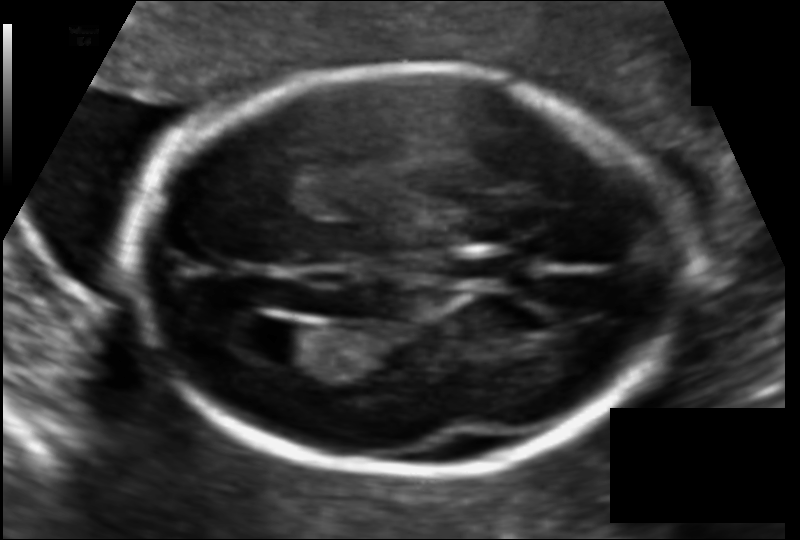
From this fetal ultrasound, estimate the head circumference (image width 89.2 mm).

Head circumference: 176.2 mm.